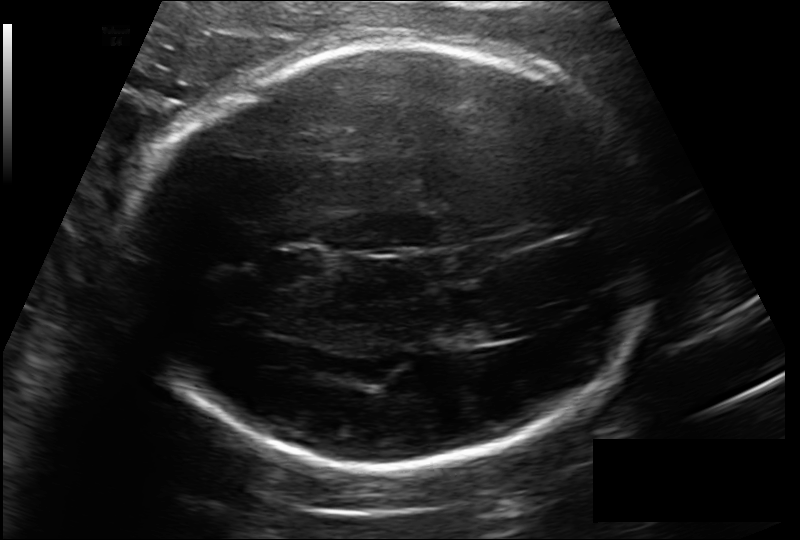
Estimate the fetal head circumference from this 2D ultrasound. Image width: 148.1 mm.

Head circumference: 280.2 mm.